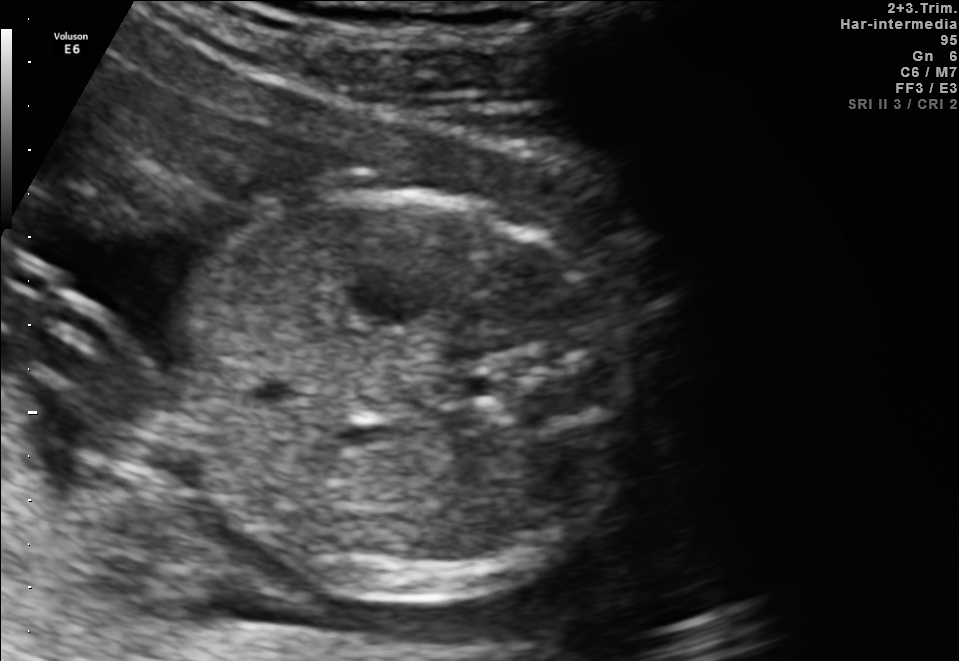
Identify the standard plane in this ultrasound image: fetal abdomen, fetal brain, fetal femur, fetal thorax, maternal cervix, or other. If it's fetal brain and one of the three standard brain planes (trans-thalamic, trans-cerebellum, trans-ventricular), name which.

Fetal abdomen